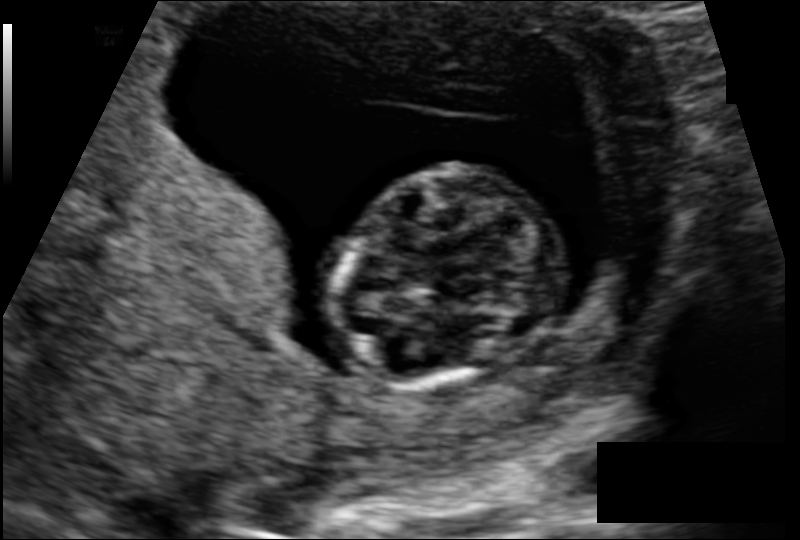
Fetal head ultrasound. Image width: 86.1 mm. Give [x1,y1,x2,y2] bounding boxes for each visible structure among: fetal head, CSP, LV.

Head: [337,162,543,391]